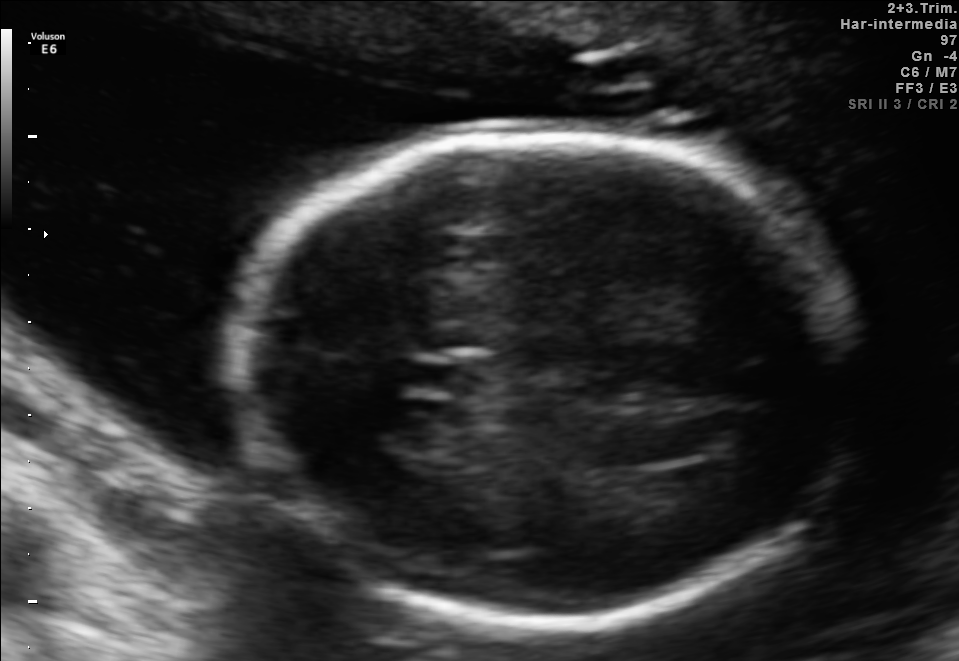
Fetal brain, trans-thalamic plane. Locate the fetal head and, if visible, the cavum septum pellucidum (CSP) and lateral ventricle (LV). Give bounding boxes as [x1,y1,x2,y2].

Head: [239,135,850,620]
CSP: [401,362,468,392]